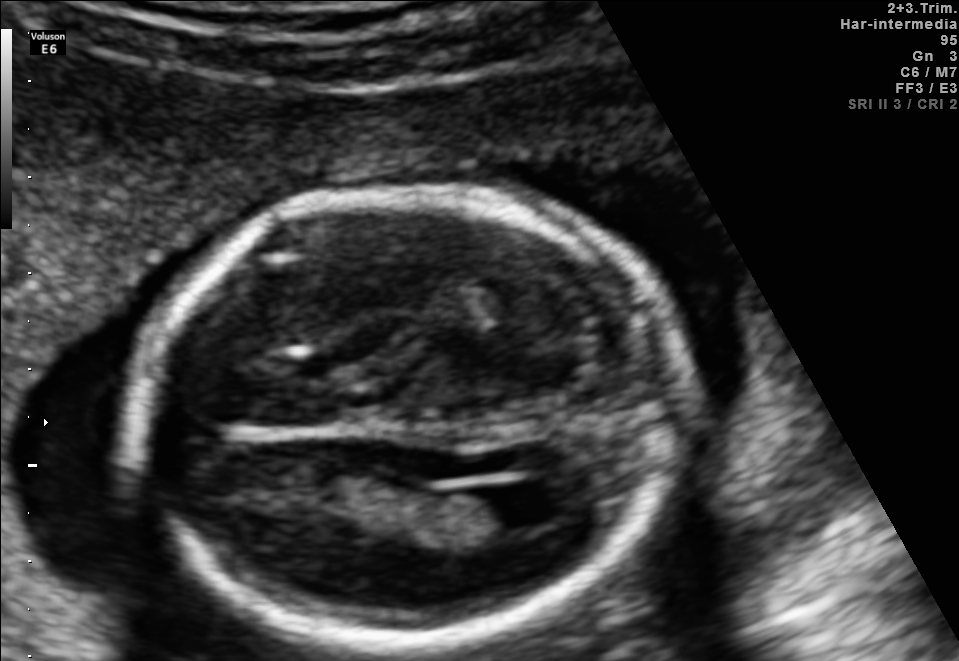
Fetal brain, trans-ventricular plane. Locate the lateral ventricle.

Lateral ventricle: [466,474,566,539]